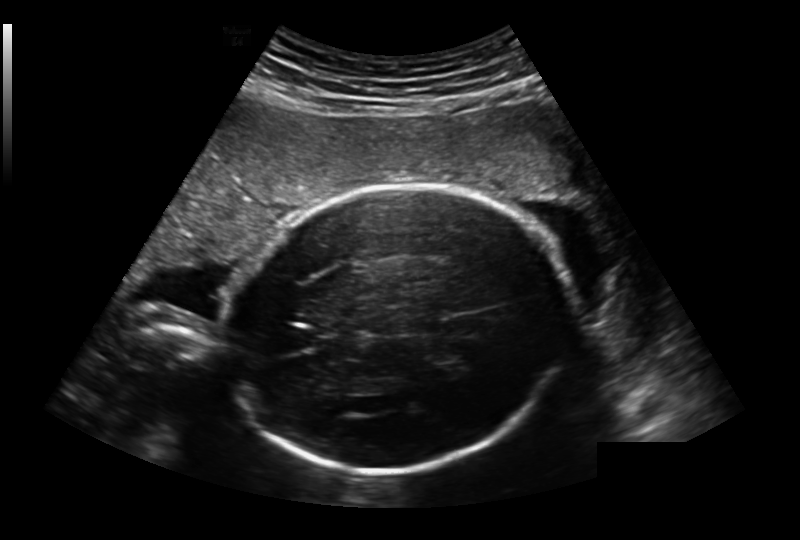
Fetal head ultrasound. Image width: 188.6 mm. Where is the fetal head?

Head bounding box: [227,184,571,472]